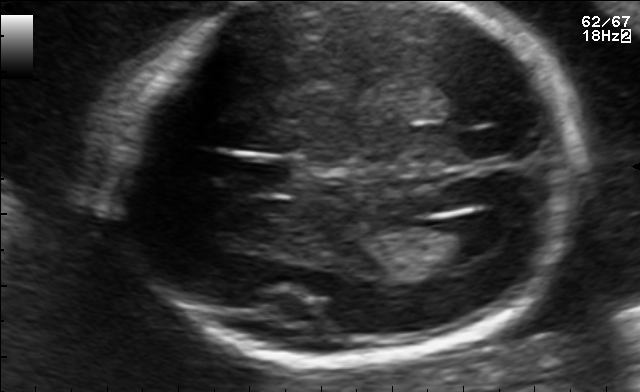
In this fetal brain, trans-ventricular plane, give bounding boxes for the cavum septum pellucidum (CSP) and lateral ventricle (LV), where visible.

CSP: [226,160,293,189]
Lateral ventricle: [442,206,515,260]